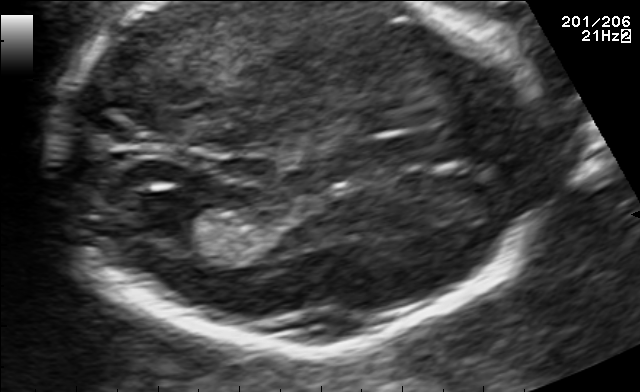
In this fetal brain, trans-thalamic plane, give the bounding box of the cavum septum pellucidum.

[369,125,459,171]